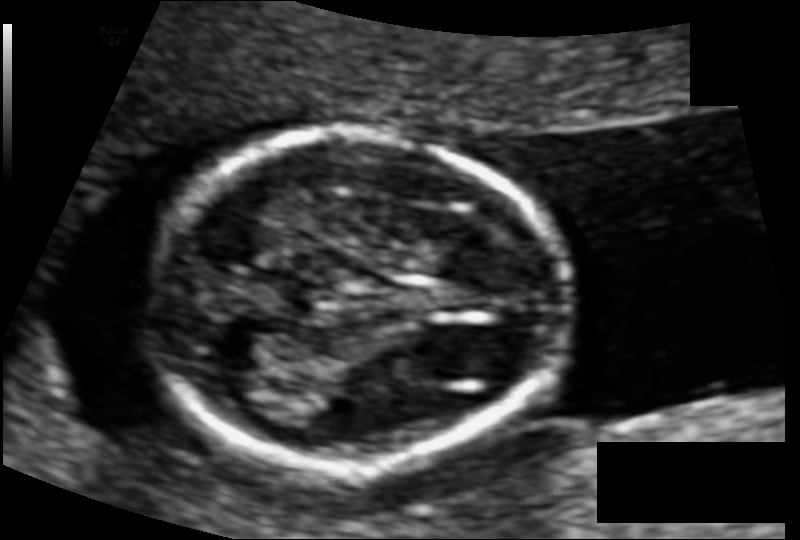
Fetal head ultrasound. Image width: 66.8 mm. Where is the fetal head?

Head bounding box: [153,133,567,464]